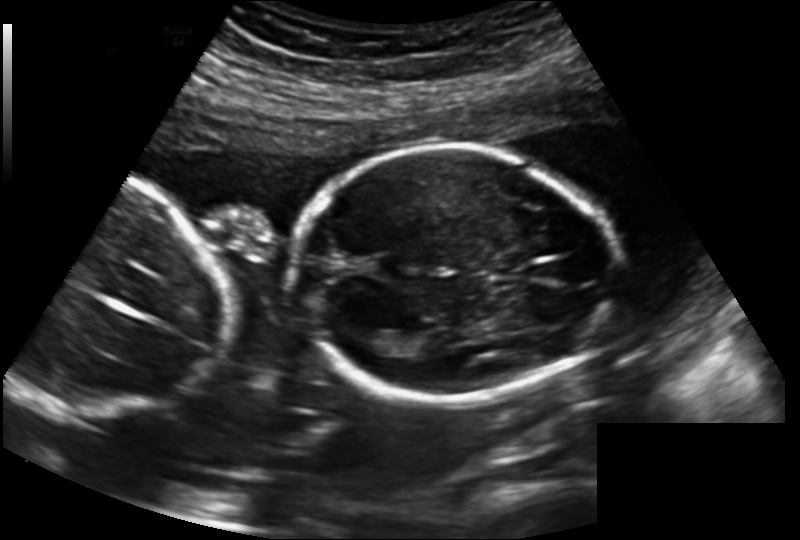
Fetal head ultrasound. Image width: 146.1 mm. Give [x1,y1,x2,y2] bounding boxes for each visible structure among: fetal head, CSP, LV.

Head: [288,146,617,400]